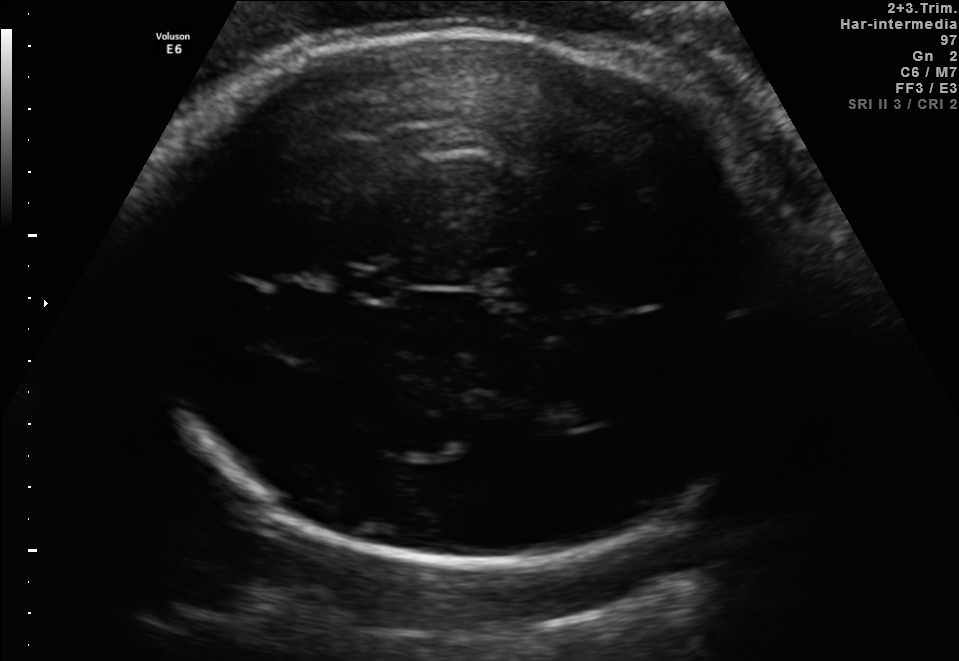
Fetal brain, trans-thalamic plane. Locate the lateral ventricle.

Lateral ventricle: [552,385,621,431]